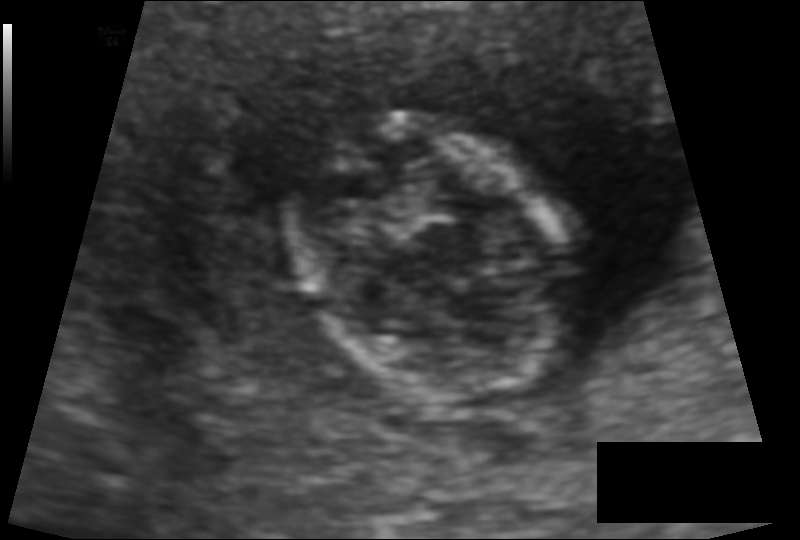
Measure the fetal head circumference shown in this ultrasound image. Image width: 72.9 mm.

Head circumference: 79.3 mm.